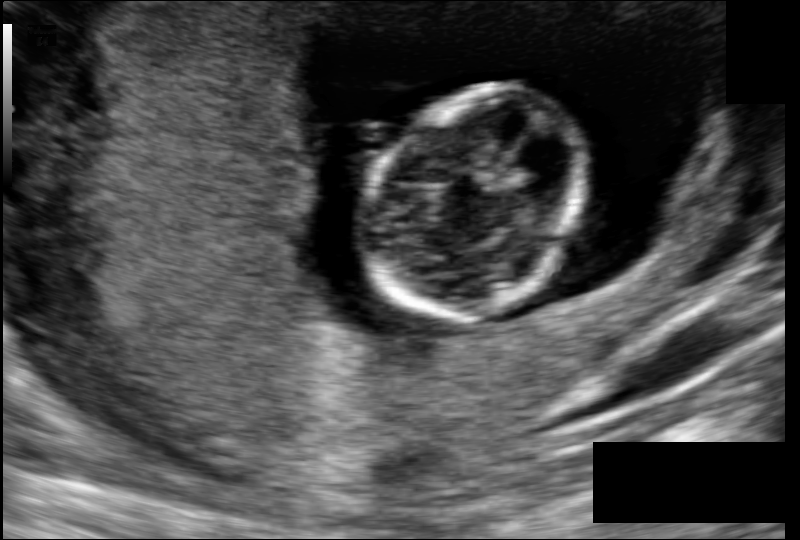
Fetal head ultrasound. Image width: 86.3 mm. Locate the fetal head.

Head: [360,86,588,324]